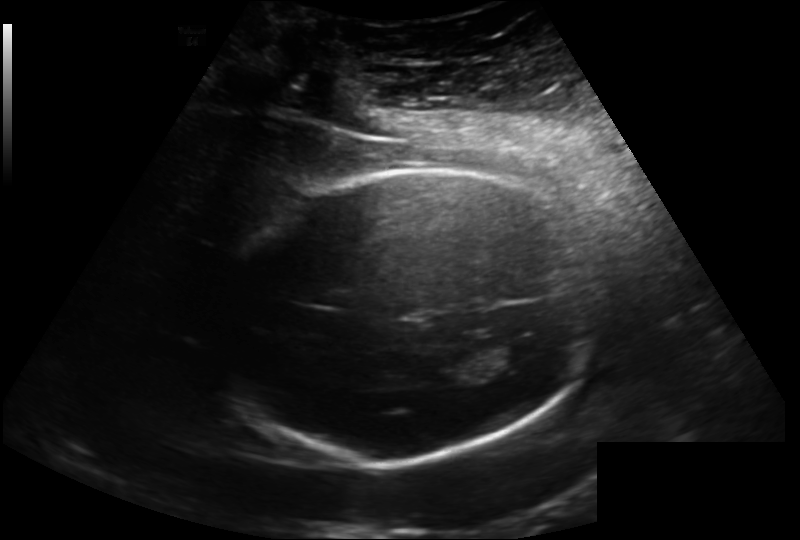
Fetal head ultrasound. Image width: 161.6 mm. Where is the lateral ventricle?

Lateral ventricle bounding box: [488,332,551,378]